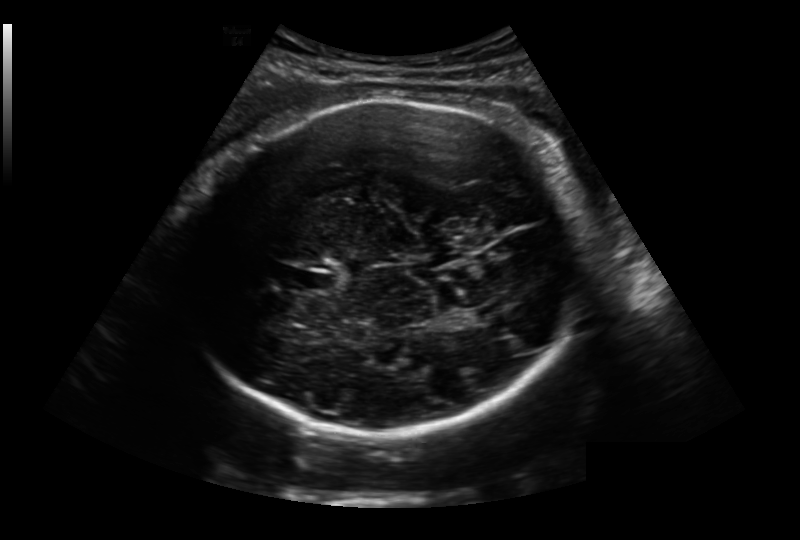
Fetal head ultrasound. Image width: 188.7 mm. Give [x1,y1,x2,y2] bounding boxes for each visible structure among: fetal head, CSP, LV.

Head: [180,97,593,435]
CSP: [296,267,340,296]